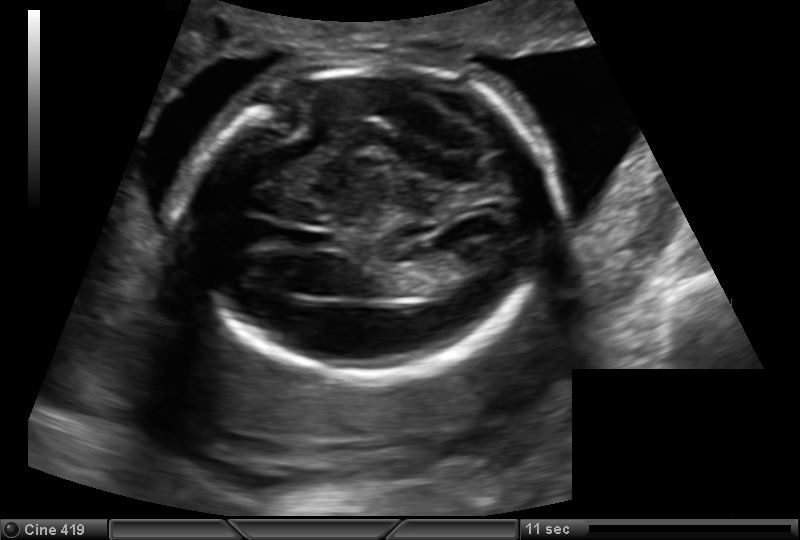
What is the fetal head circumference? Image width is 122.2 mm.

170.7 mm